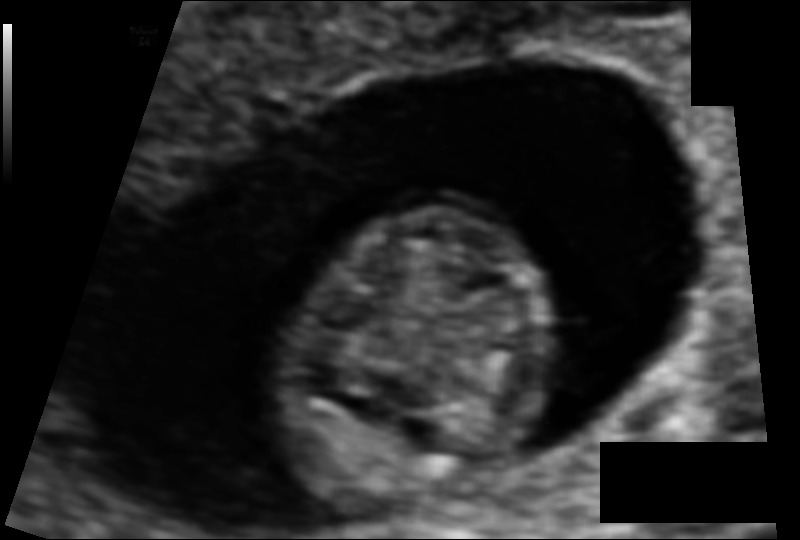
In this fetal head ultrasound, give bounding boxes for the head outline, cavum septum pellucidum (CSP), and lateral ventricle (LV), where visible. Image width: 58.4 mm.

Head: [279,209,545,512]